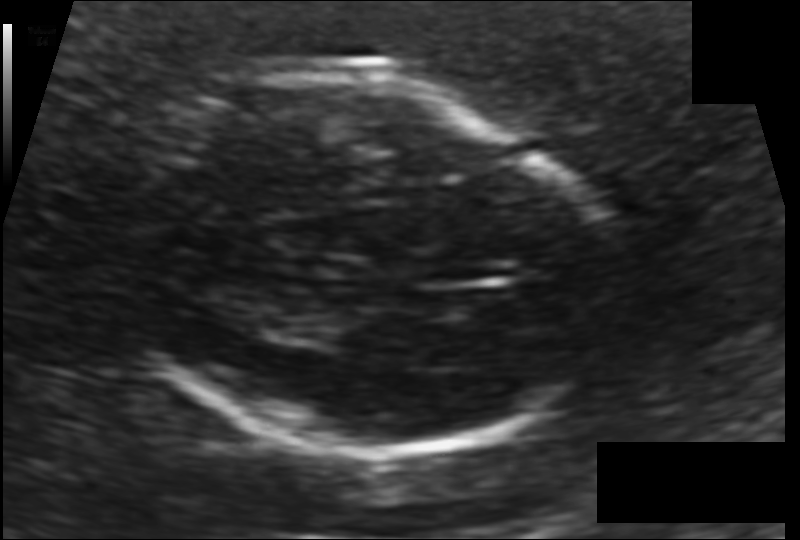
Fetal head ultrasound. Image width: 105.5 mm. Give [x1,y1,x2,y2] bounding boxes for each visible structure among: fetal head, CSP, LV.

Head: [113,78,608,452]